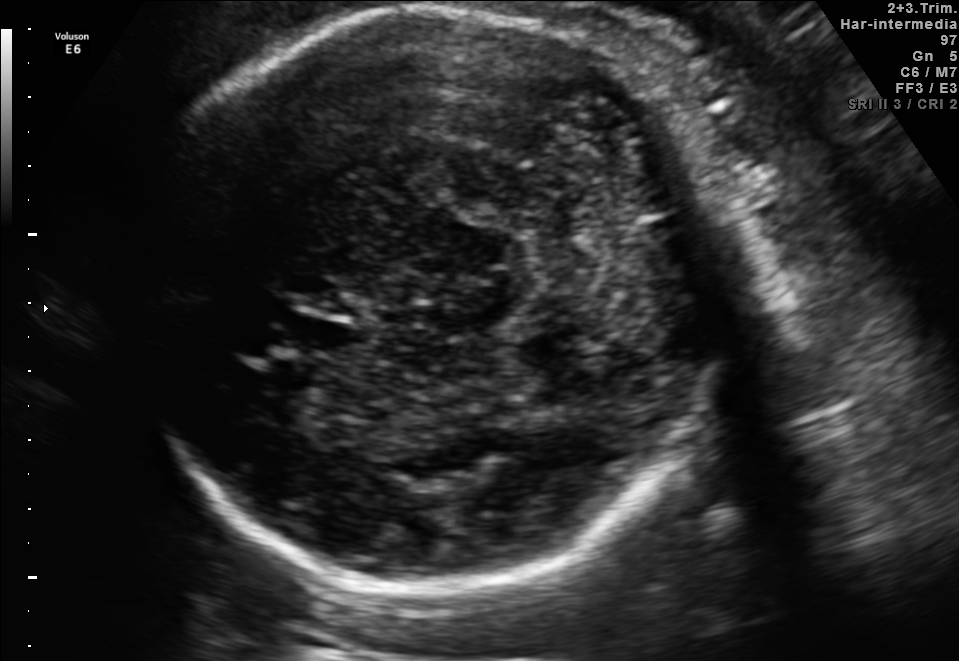
Fetal brain, trans-cerebellum plane. Locate the fetal head and, if visible, the cavum septum pellucidum (CSP) and lateral ventricle (LV). Give bounding boxes as [x1,y1,x2,y2].

Head: [127,8,744,587]